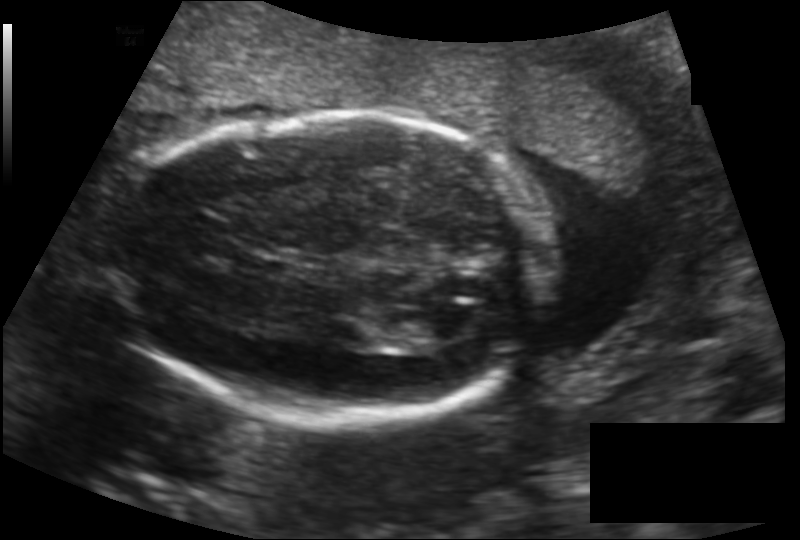
Fetal head ultrasound. Image width: 116.6 mm. Locate the fetal head and, if visible, the cavum septum pellucidum (CSP) and lateral ventricle (LV). Give bounding boxes as [x1,y1,x2,y2].

Head: [125,111,548,427]
Lateral ventricle: [426,305,482,341]